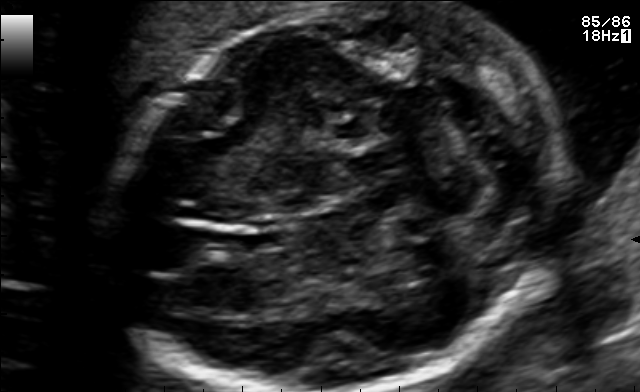
Fetal brain, trans-cerebellum plane. Where is the fetal head?

Head bounding box: [117,3,550,391]